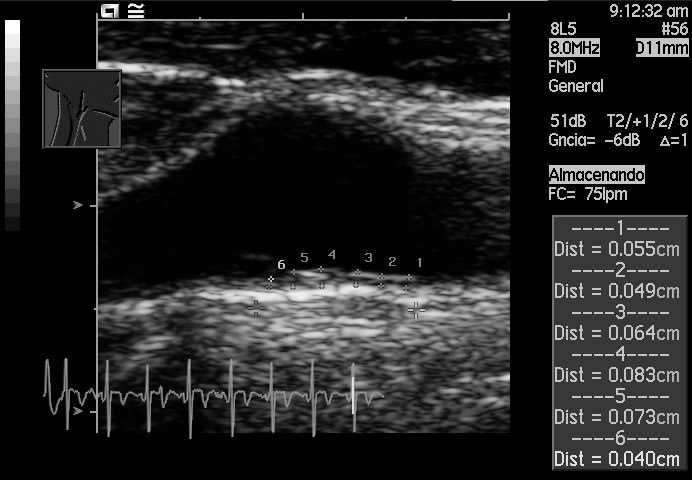
Identify the standard plane in this ultrasound image: fetal abdomen, fetal brain, fetal femur, fetal thorax, maternal cervix, or other. If it's fetal brain and one of the three standard brain planes (trans-thalamic, trans-cerebellum, trans-ventricular), name which.

Other